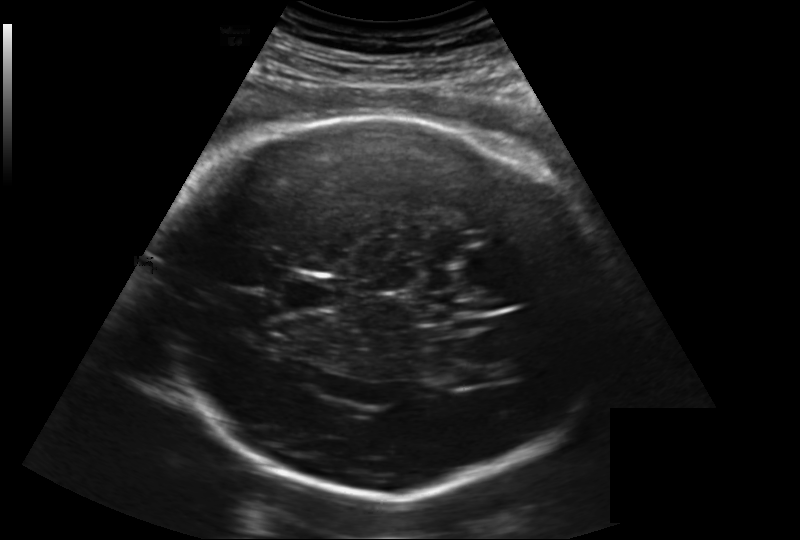
Fetal head ultrasound. Image width: 175.3 mm. Give [x1,y1,x2,y2] bounding boxes for each visible structure among: fetal head, CSP, LV.

Head: [158,116,611,499]
CSP: [280,278,336,311]
Lateral ventricle: [439,347,500,390]